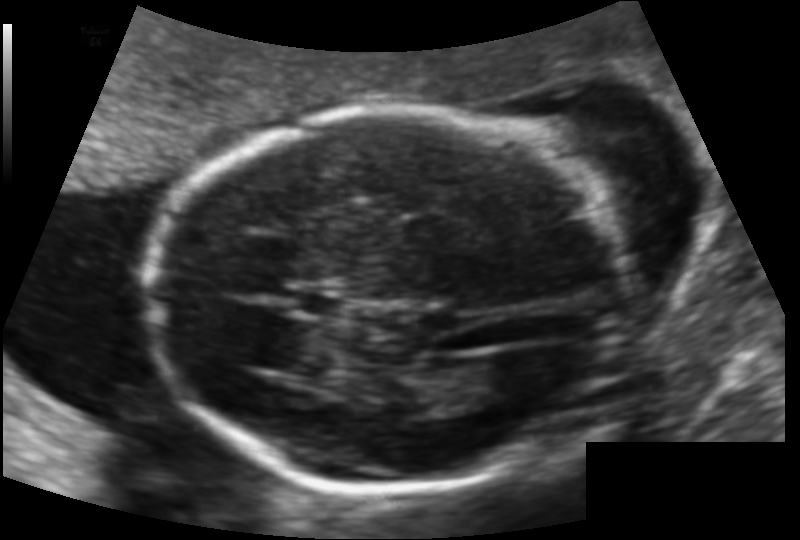
In this fetal head ultrasound, give the bounding box of the fetal head. Image width: 94.5 mm.

[150,109,620,491]